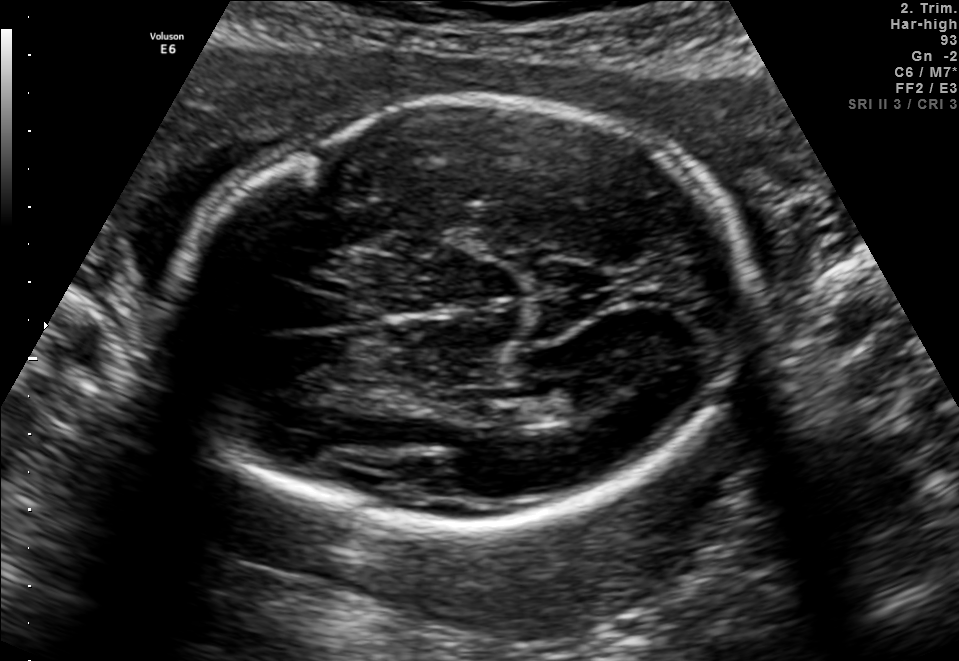
Fetal brain, trans-thalamic plane. Where is the lateral ventricle?

Lateral ventricle bounding box: [511,368,604,430]